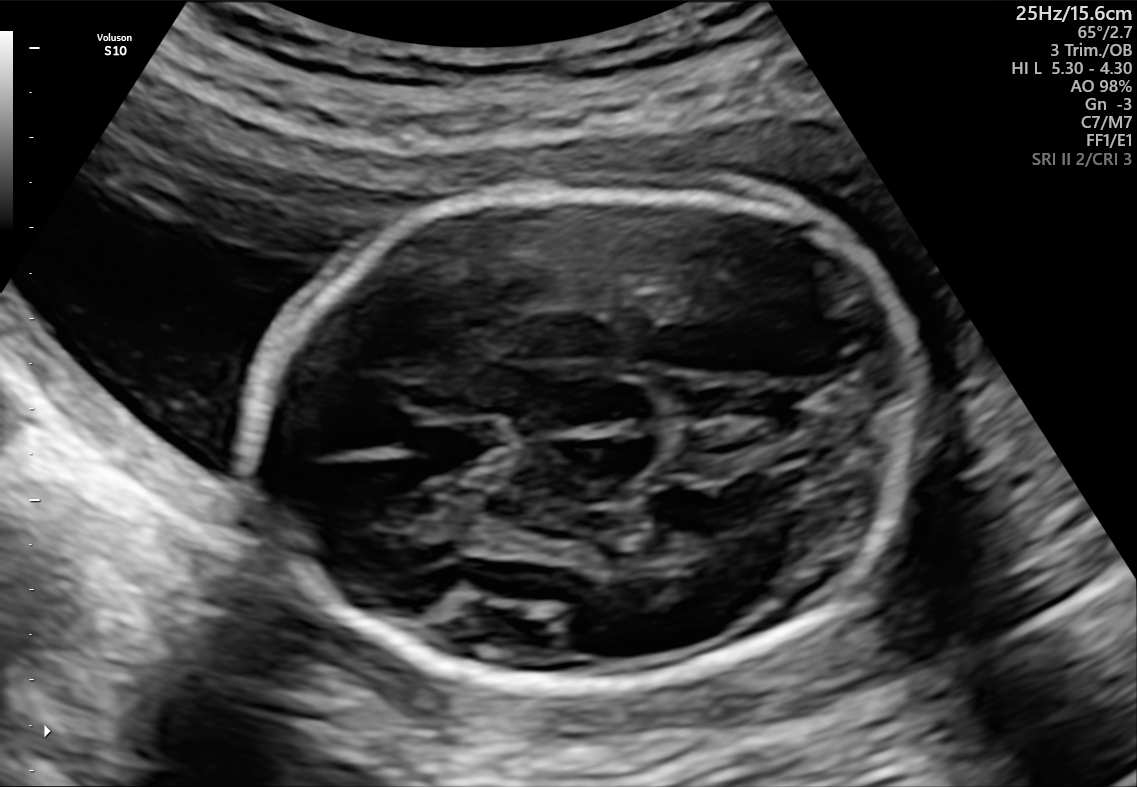
Fetal brain, trans-thalamic plane. Where is the fetal head?

Head bounding box: [247,182,924,693]